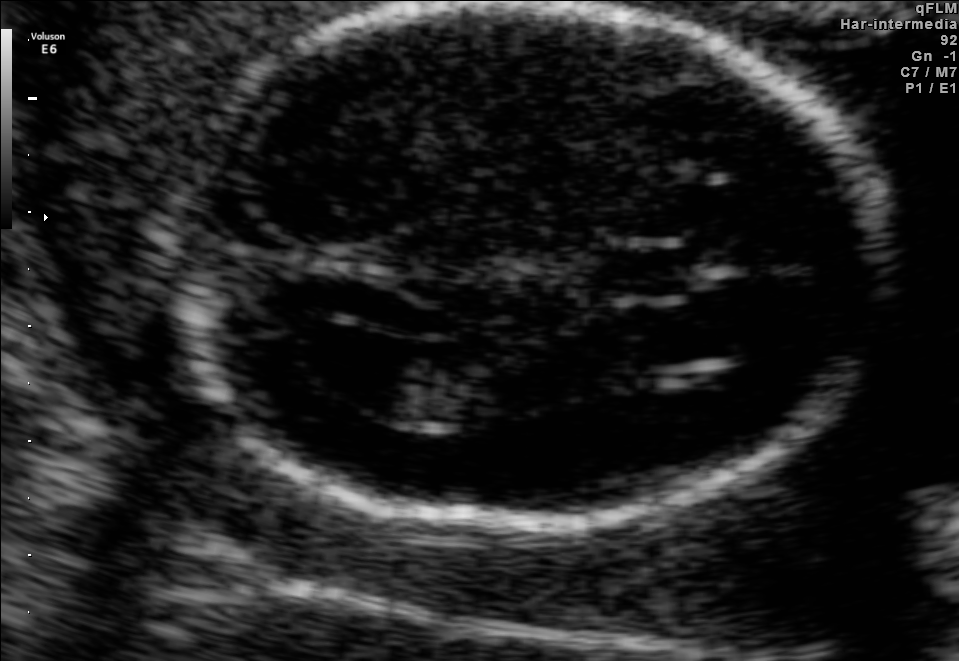
Fetal brain, trans-ventricular plane. Locate the lateral ventricle.

Lateral ventricle: [276,307,443,421]